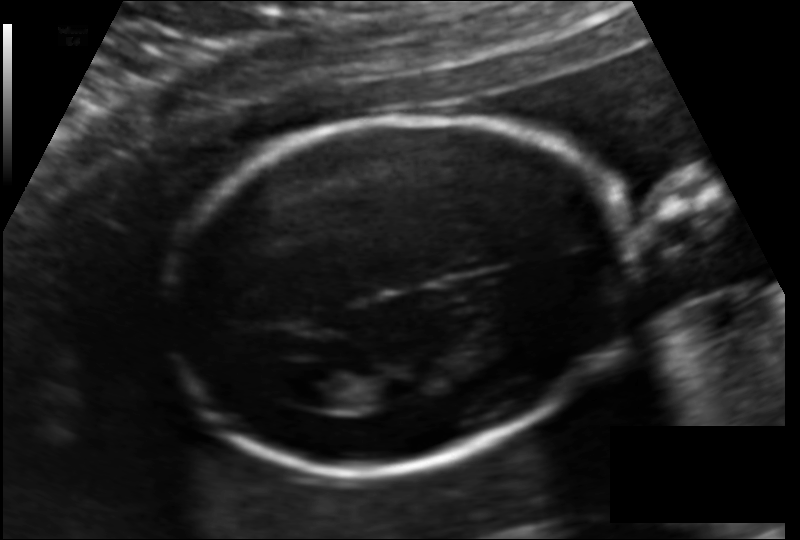
From this fetal ultrasound, estimate the head circumference (image width 101.5 mm).

Head circumference: 166.8 mm.